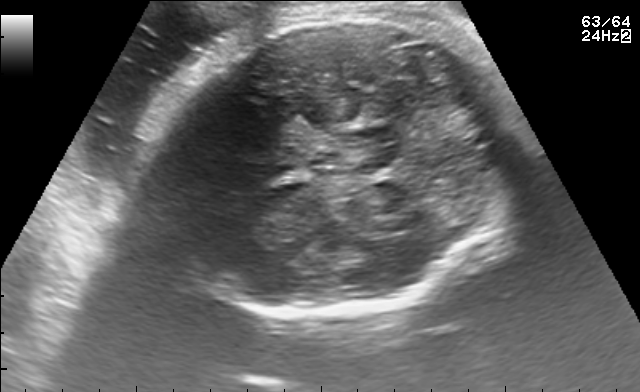
In this fetal brain, trans-cerebellum plane, give the bounding box of the fetal head.

[151,13,519,317]